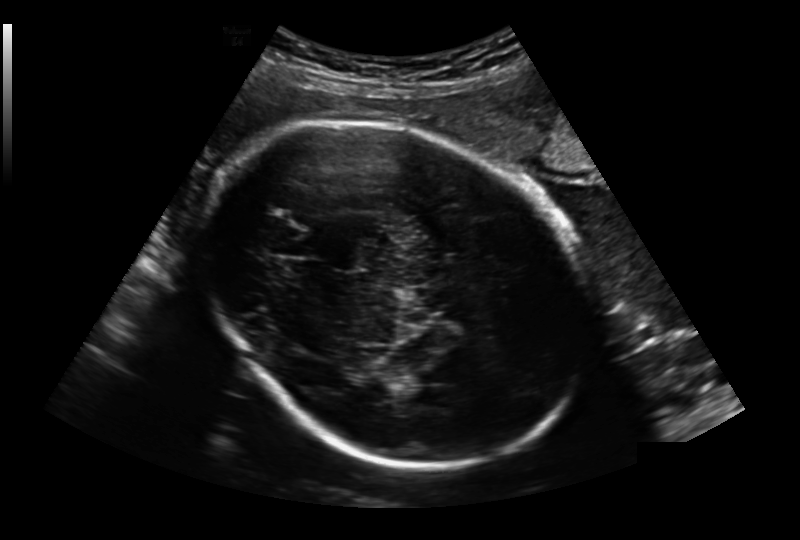
In this fetal head ultrasound, give bounding boxes for the head outline, cavum septum pellucidum (CSP), and lateral ventricle (LV), where visible. Image width: 188.7 mm.

Head: [202,121,593,465]